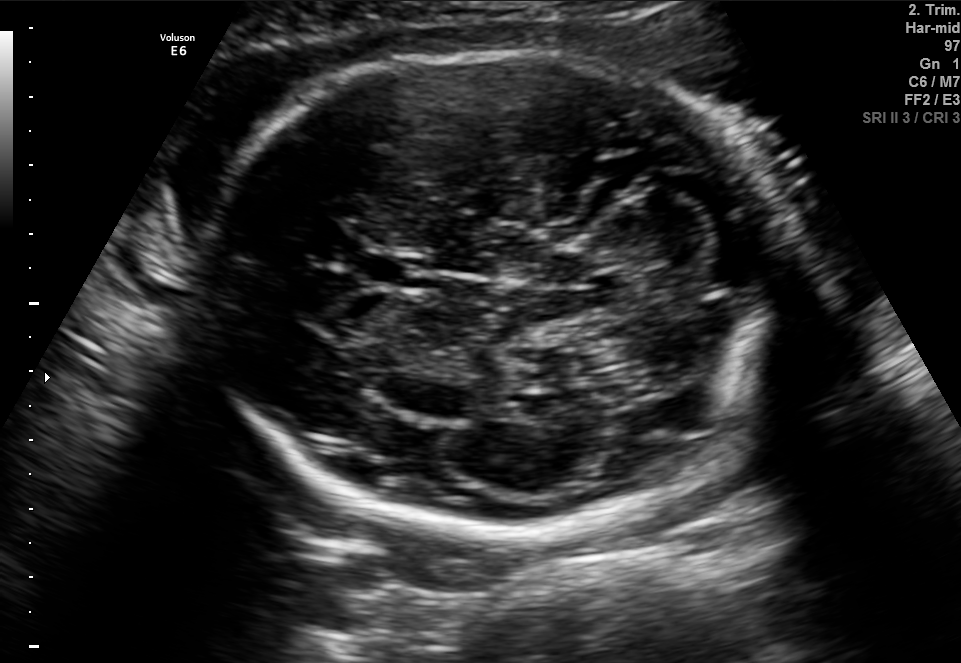
Fetal brain, trans-cerebellum plane. Locate the cavum septum pellucidum.

CSP: [360,249,428,290]